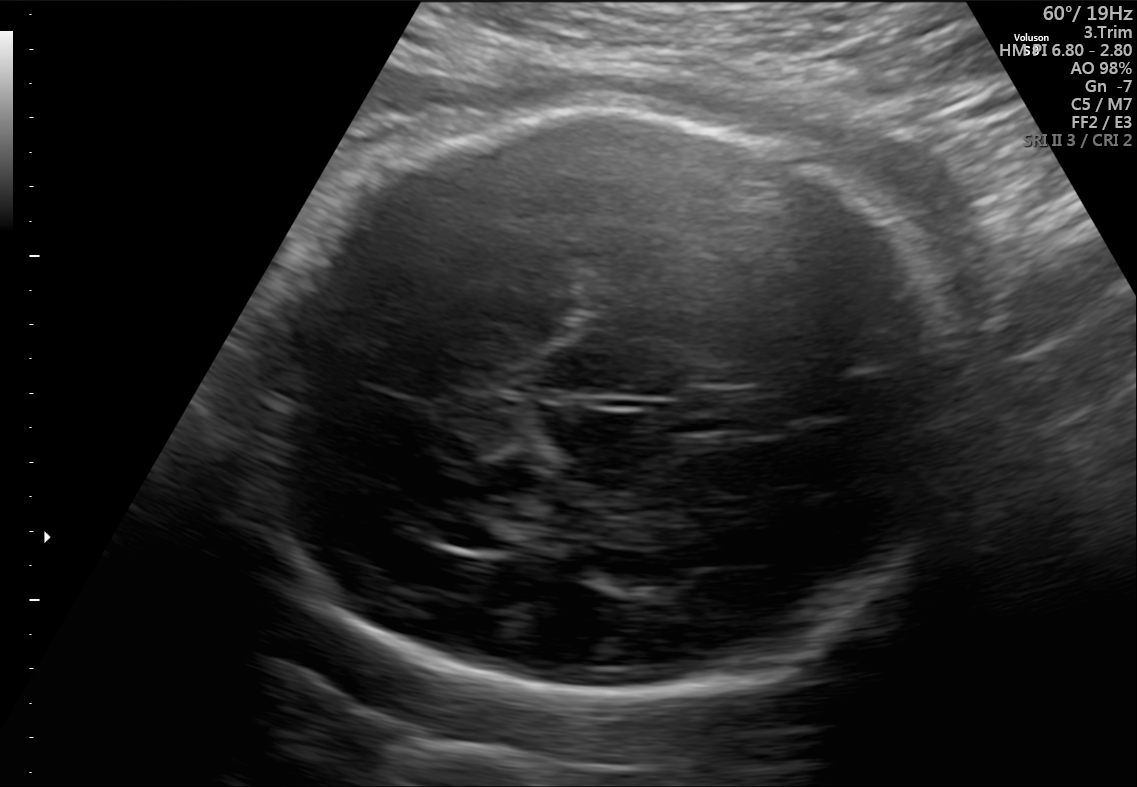
In this fetal brain, trans-thalamic plane, give bounding boxes for the head outline, cavum septum pellucidum (CSP), and lateral ventricle (LV), where visible.

Head: [242,110,969,699]
CSP: [680,390,757,434]
Lateral ventricle: [426,508,523,558]